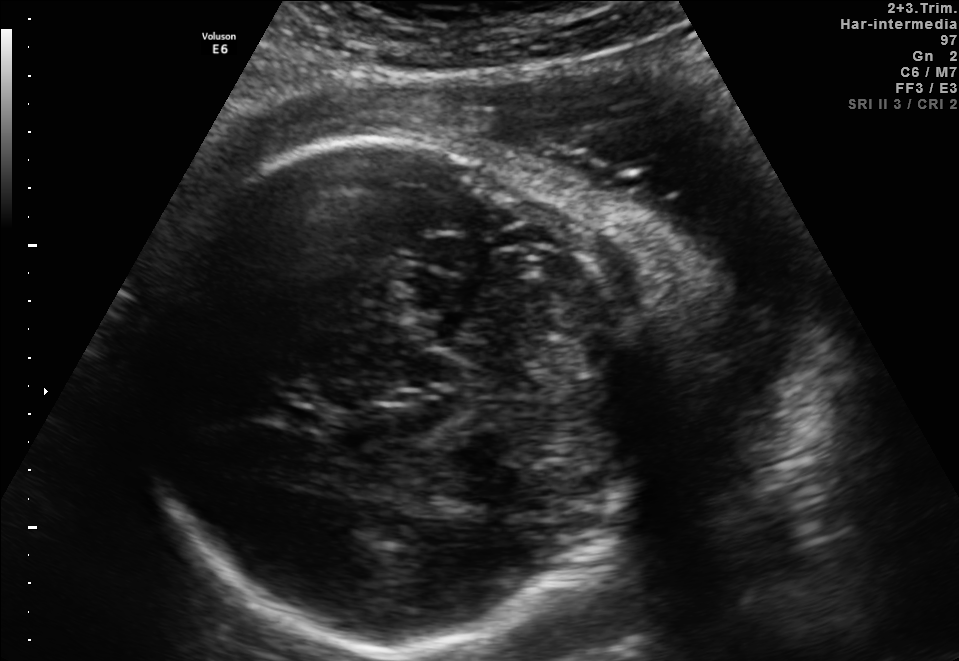
Fetal brain, trans-thalamic plane. Where is the fetal head?

Head bounding box: [130,134,645,651]